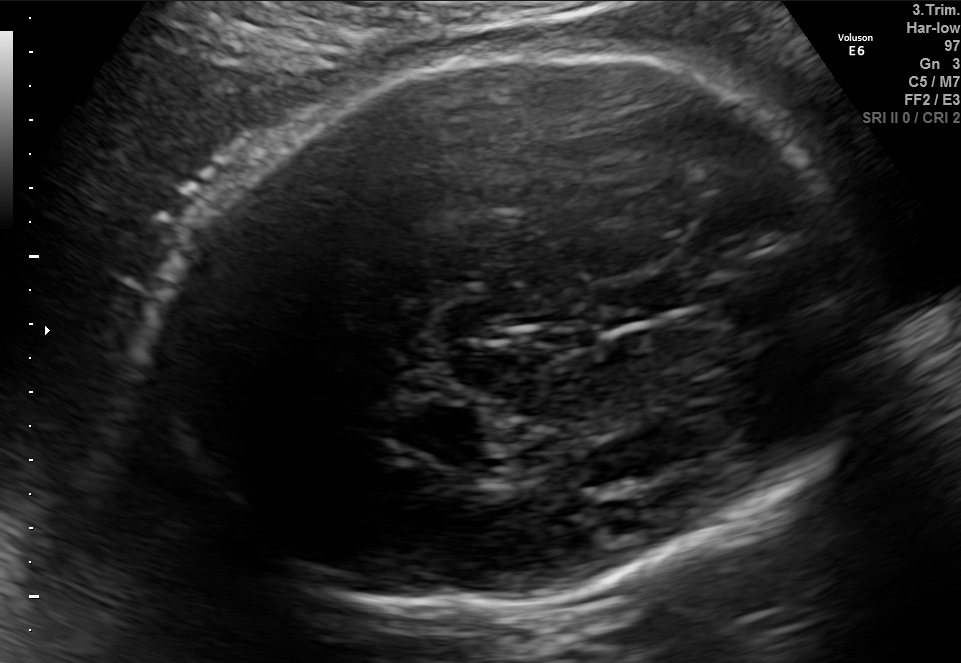
In this fetal brain, trans-thalamic plane, give bounding boxes for the head outline, cavum septum pellucidum (CSP), and lateral ventricle (LV), where visible.

Head: [150,48,863,607]
CSP: [589,267,693,332]